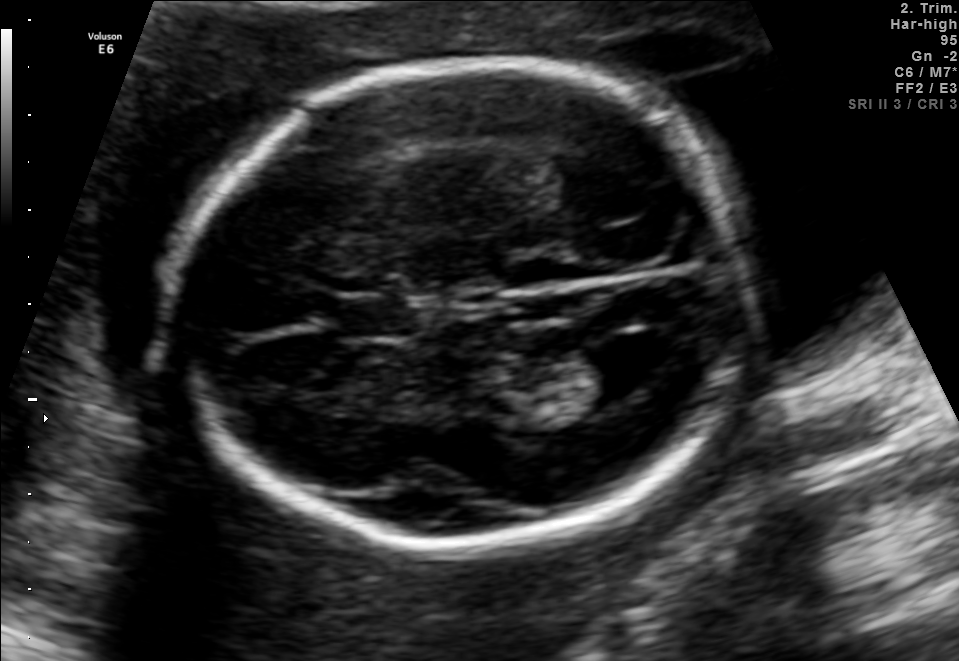
Fetal brain, trans-ventricular plane. Give [x1,y1,x2,y2] bounding boxes for each visible structure among: fetal head, CSP, LV.

Head: [160,57,761,562]
CSP: [318,294,424,342]
Lateral ventricle: [566,325,678,412]